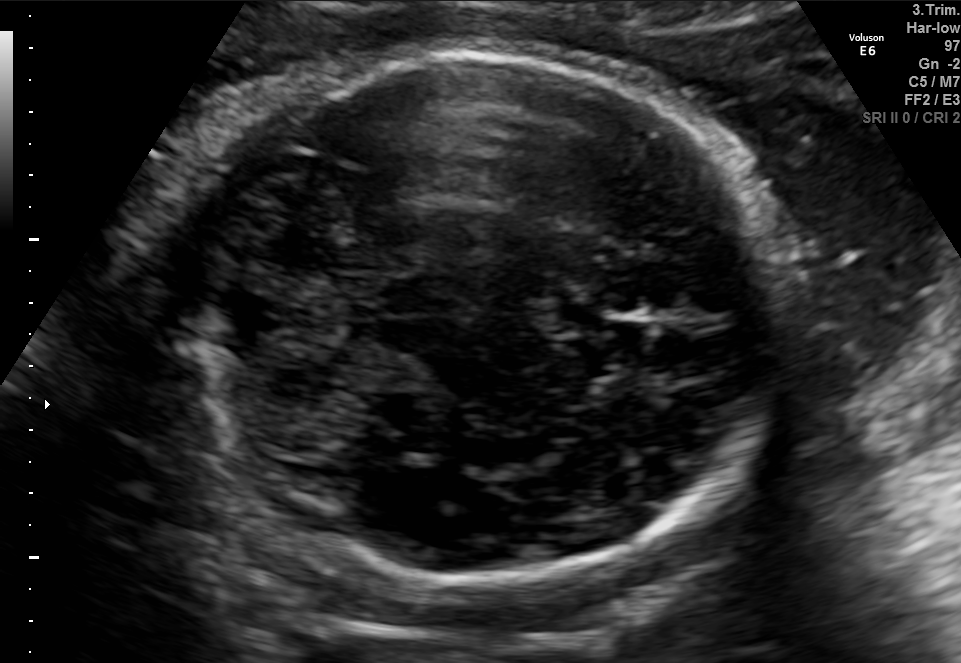
In this fetal brain, trans-cerebellum plane, give bounding boxes for the head outline, cavum septum pellucidum (CSP), and lateral ventricle (LV), where visible.

Head: [163,55,778,578]